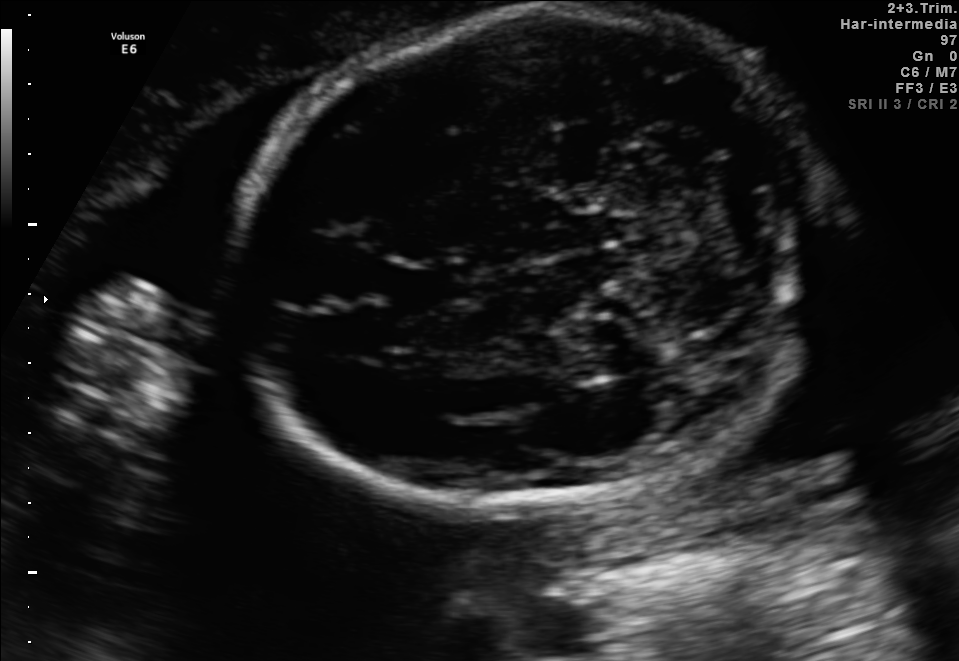
In this fetal brain, trans-cerebellum plane, give the bounding box of the fetal head.

[234,10,827,507]